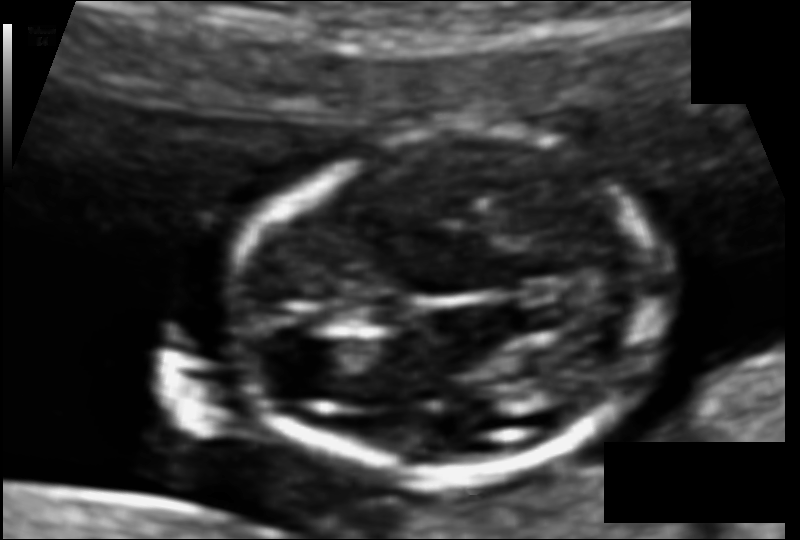
What is the fetal head circumference? Image width is 60.3 mm.

95.3 mm